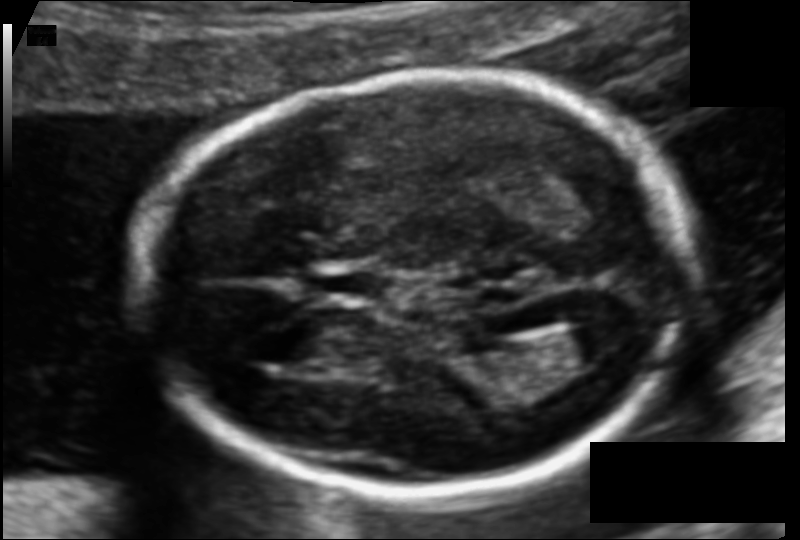
Fetal head ultrasound. Image width: 83.7 mm. Locate the fetal head.

Head: [140,78,685,489]